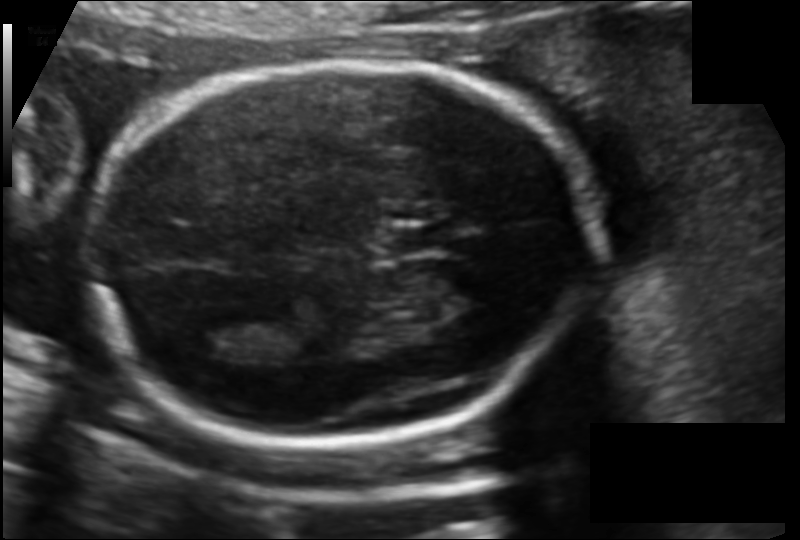
What is the fetal head circumference? Image width is 96.2 mm.

174.1 mm